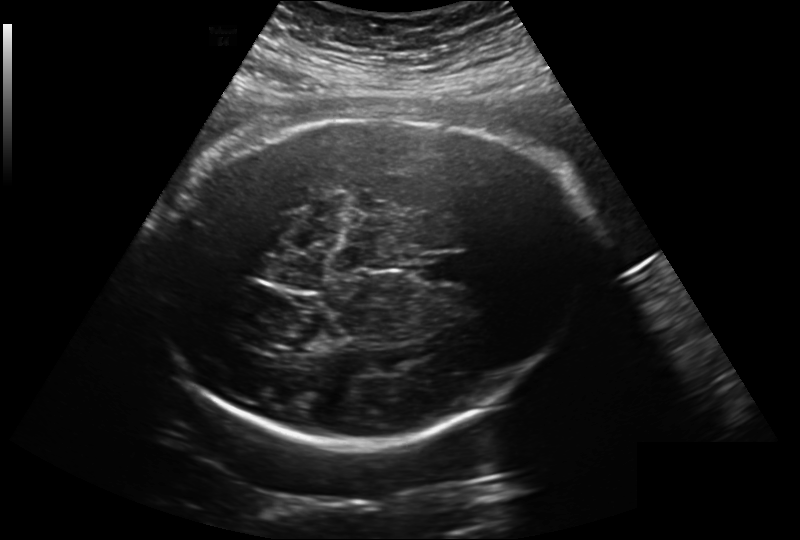
Fetal head ultrasound. Image width: 208.0 mm. Give [x1,y1,x2,y2] bounding boxes for each visible structure among: fetal head, CSP, LV.

Head: [148,115,588,441]
CSP: [418,253,470,285]